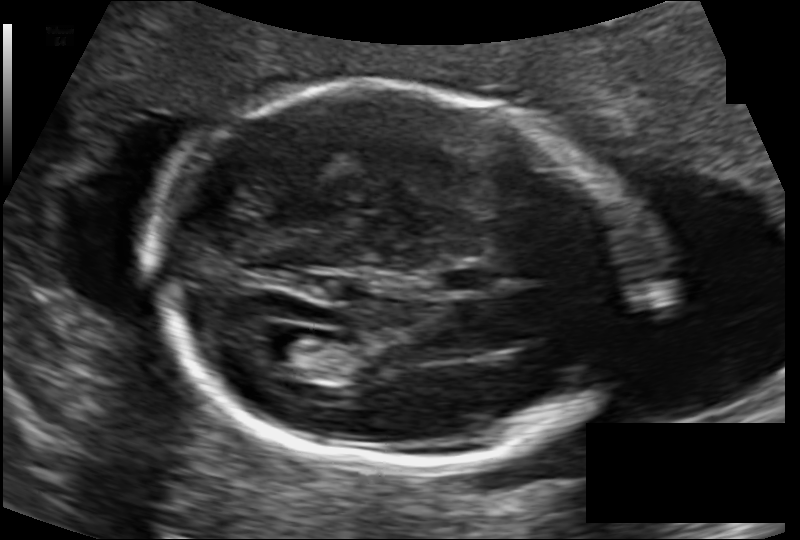
Measure the fetal head circumference shown in this ultrasound image. Image width: 95.8 mm.

Head circumference: 169.7 mm.